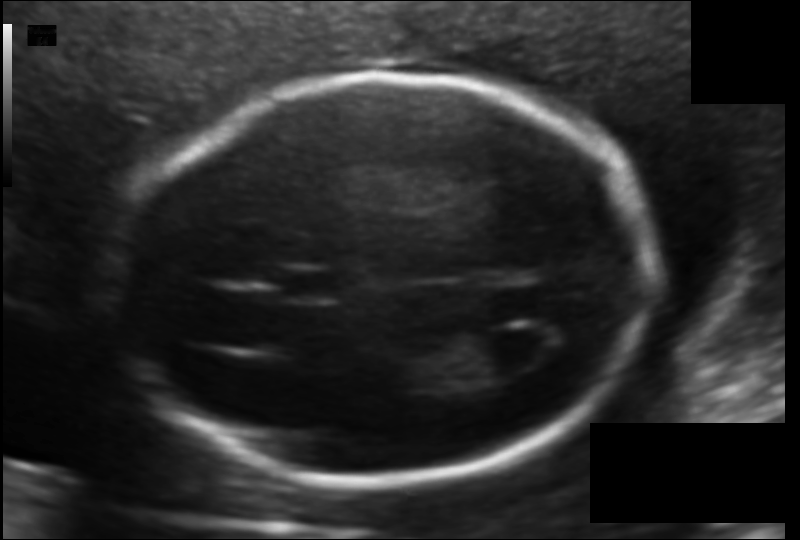
Fetal head ultrasound. Image width: 93.0 mm. Locate the lateral ventricle.

Lateral ventricle: [456,314,551,387]